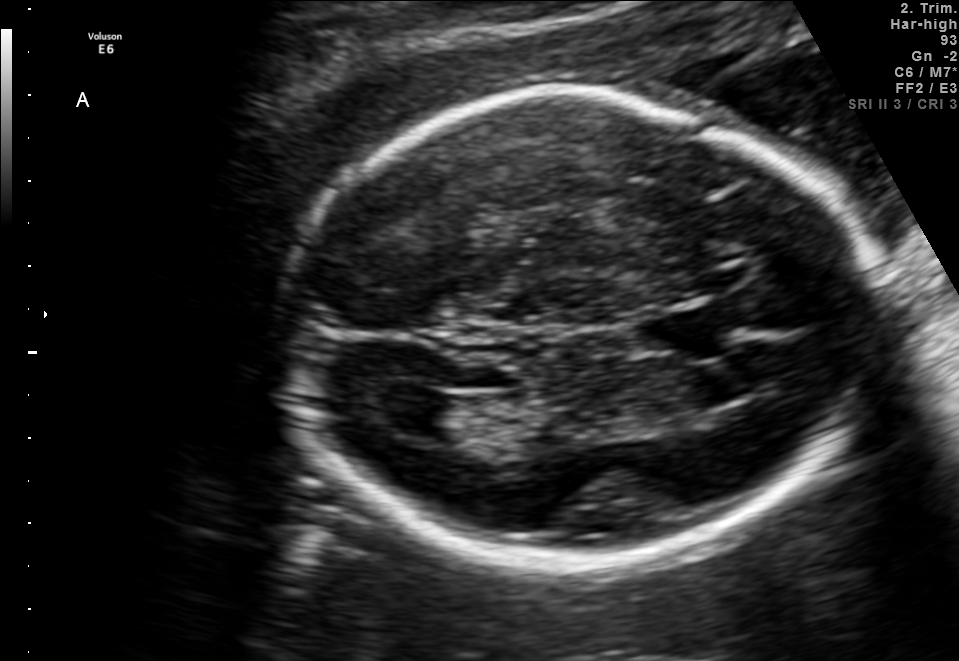
Fetal brain, trans-ventricular plane. Locate the fetal head and, if visible, the cavum septum pellucidum (CSP) and lateral ventricle (LV). Give bounding boxes as [x1,y1,x2,y2].

Head: [271,82,896,581]
CSP: [630,309,702,354]
Lateral ventricle: [375,384,465,443]